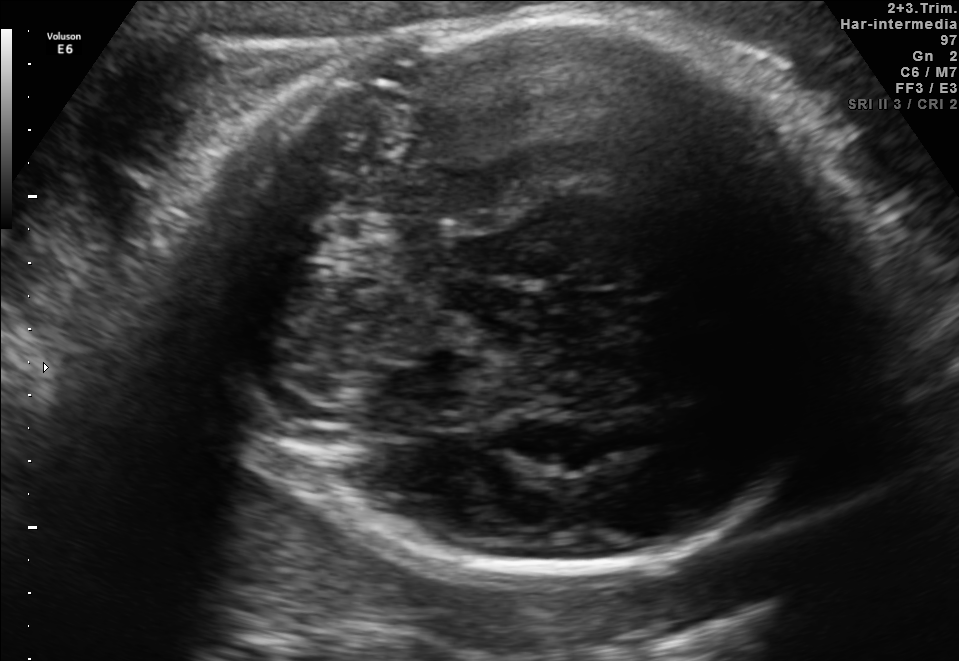
Fetal brain, trans-thalamic plane. Locate the fetal head and, if visible, the cavum septum pellucidum (CSP) and lateral ventricle (LV). Give bounding boxes as [x1,y1,x2,y2].

Head: [203,9,864,582]